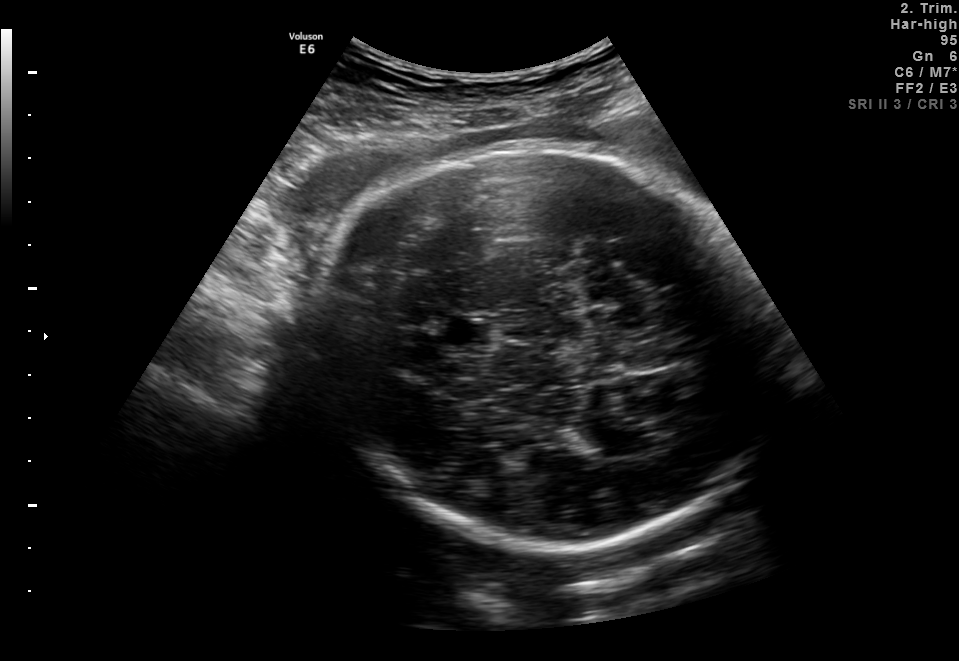
Identify the standard plane in this ultrasound image: fetal abdomen, fetal brain, fetal femur, fetal thorax, maternal cervix, or other. If it's fetal brain and one of the three standard brain planes (trans-thalamic, trans-cerebellum, trans-ventricular), name which.

Fetal brain (trans-thalamic plane)